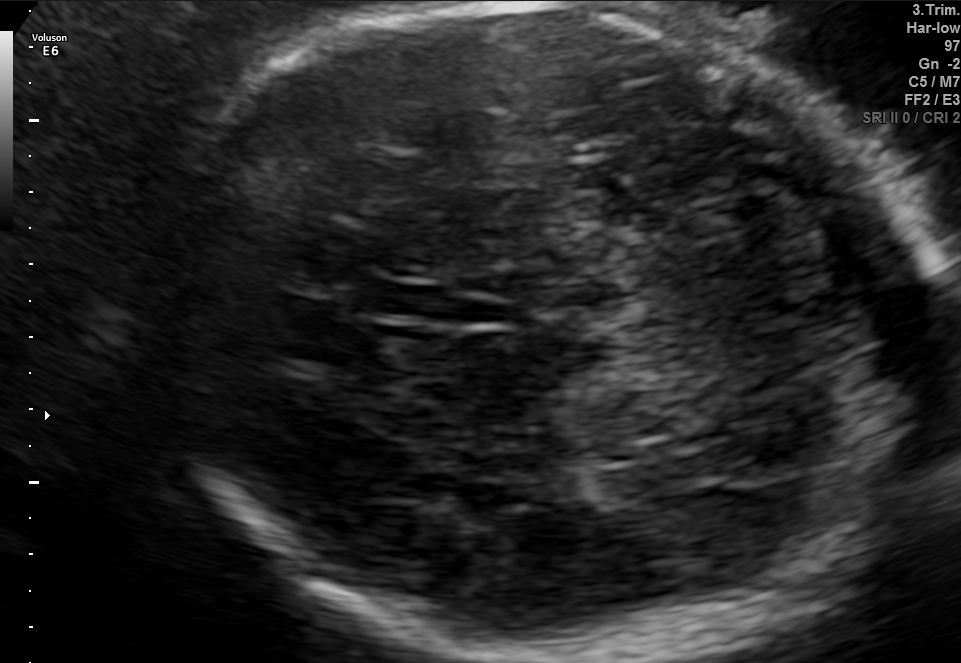
Fetal brain, trans-thalamic plane. Locate the fetal head and, if visible, the cavum septum pellucidum (CSP) and lateral ventricle (LV). Give bounding boxes as [x1,y1,x2,y2].

Head: [147,5,940,656]
CSP: [357,279,450,320]